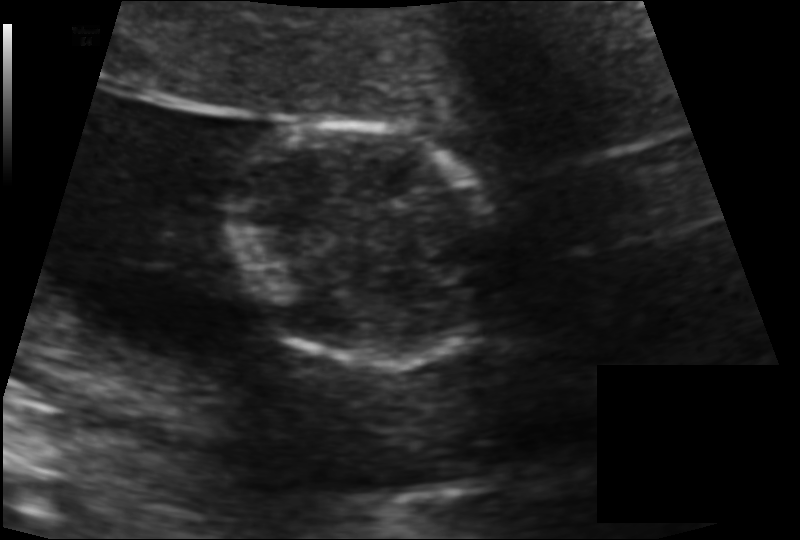
Fetal head ultrasound. Image width: 91.8 mm. Locate the fetal head.

Head: [223,122,494,368]